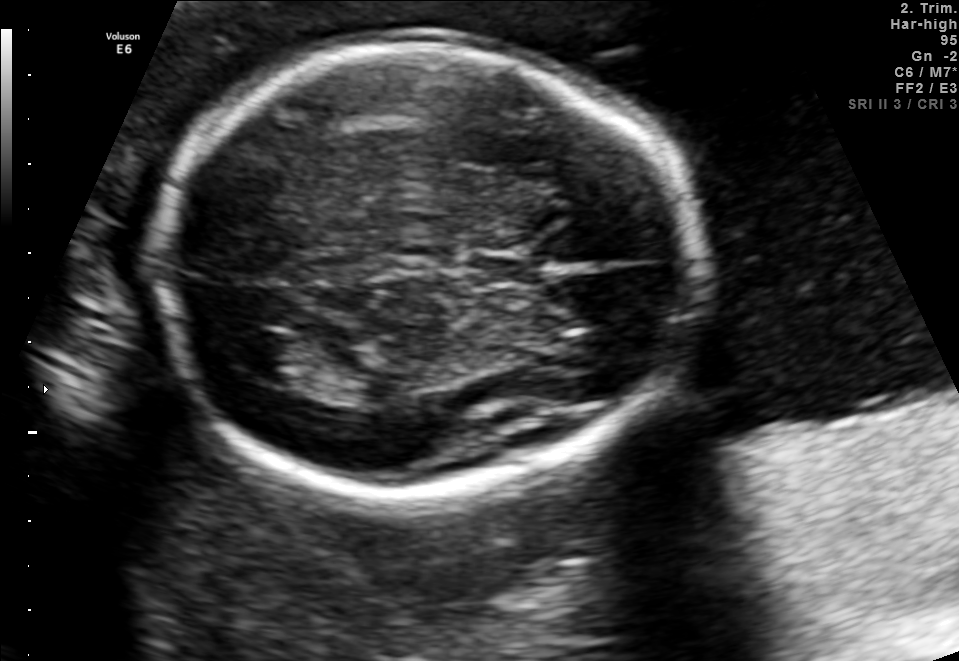
Fetal brain, trans-thalamic plane. Locate the lateral ventricle.

Lateral ventricle: [232,324,316,390]